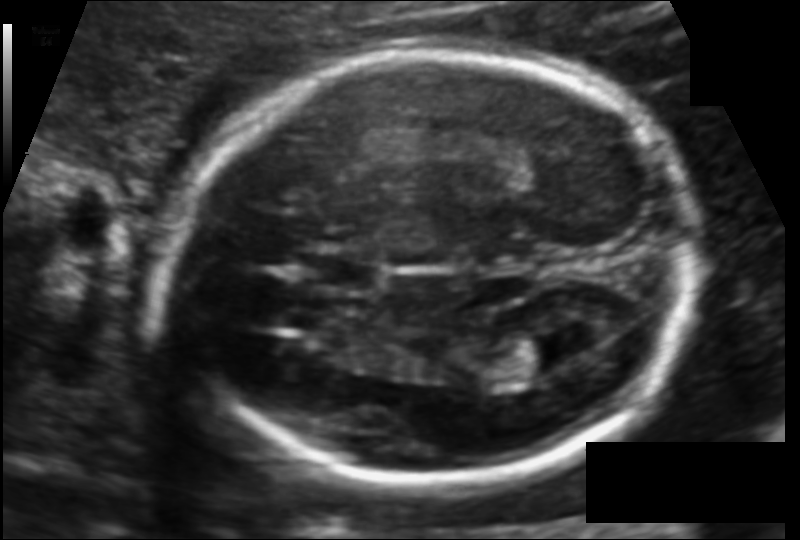
What is the fetal head circumference? Image width is 90.0 mm.

172.8 mm